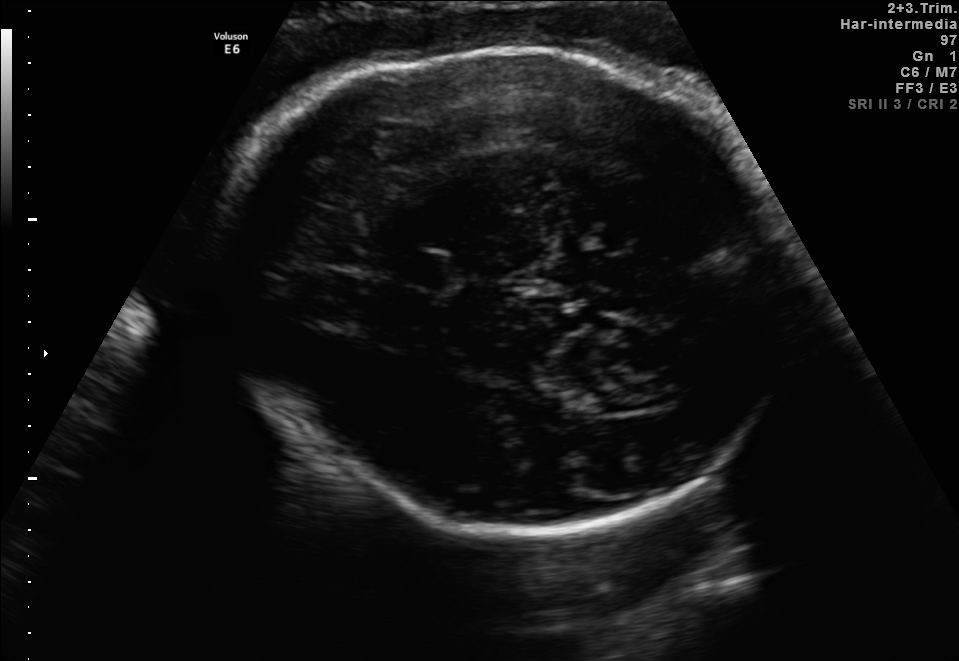
Fetal brain, trans-thalamic plane. Where is the fetal head?

Head bounding box: [206,46,807,531]